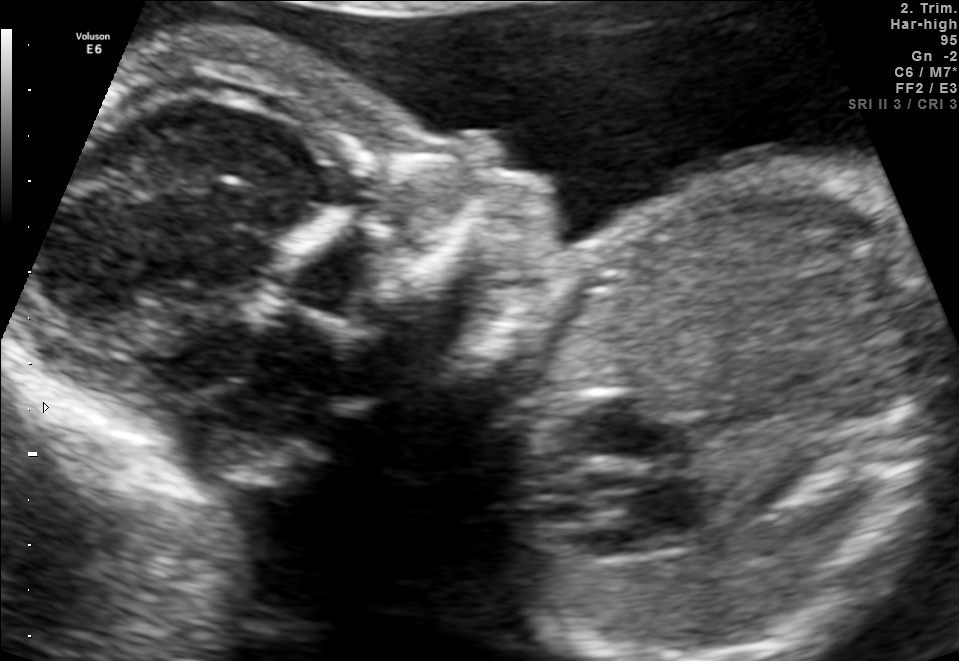
Classify this ultrasound image as one of these — fetal abdomen, fetal brain, fetal femur, fetal thorax, maternal cervix, or other. If it's fetal brain and one of the three standard brain planes (trans-thalamic, trans-cerebellum, trans-ventricular), name which.

Other